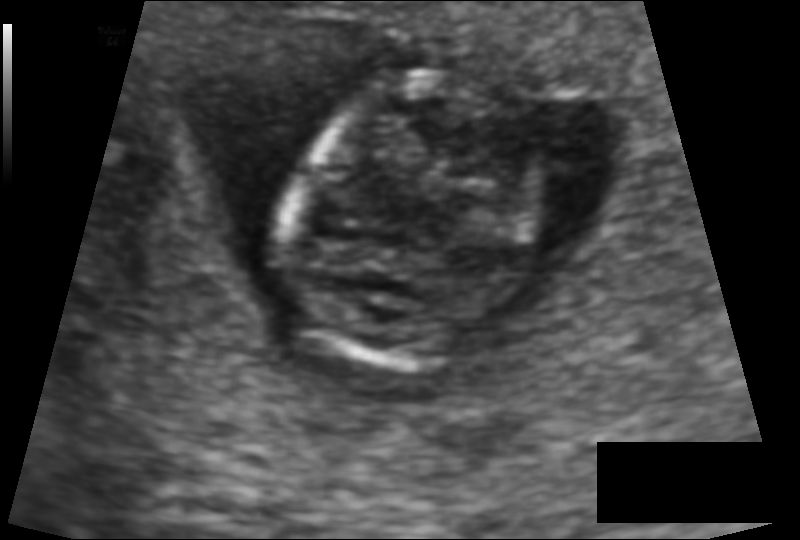
What is the fetal head circumference? Image width is 72.8 mm.

79.6 mm